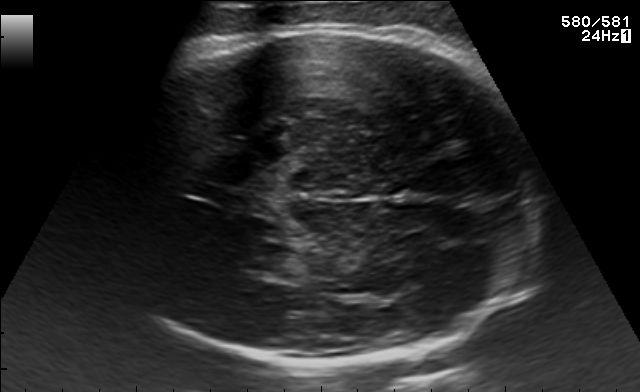
Fetal brain, trans-thalamic plane. Give [x1,y1,x2,y2] bounding boxes for each visible structure among: fetal head, CSP, LV.

Head: [91,29,533,364]